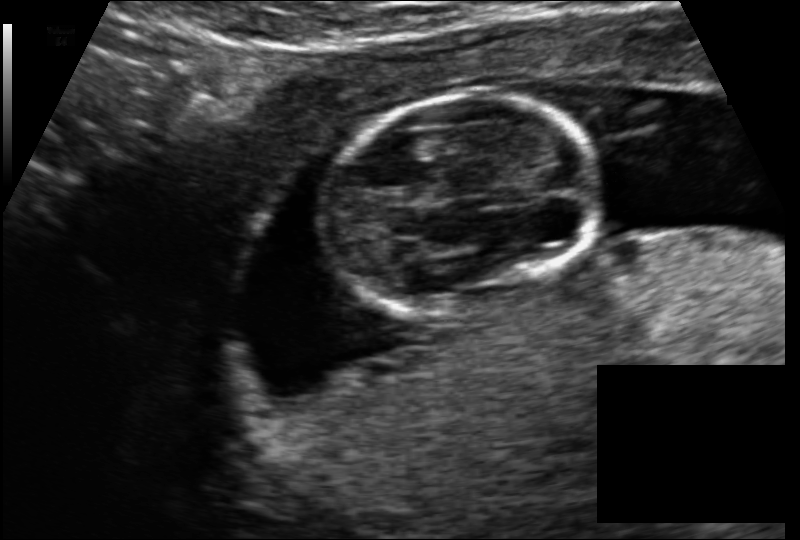
In this fetal head ultrasound, give the bounding box of the fetal head. Image width: 91.1 mm.

[324,95,596,313]